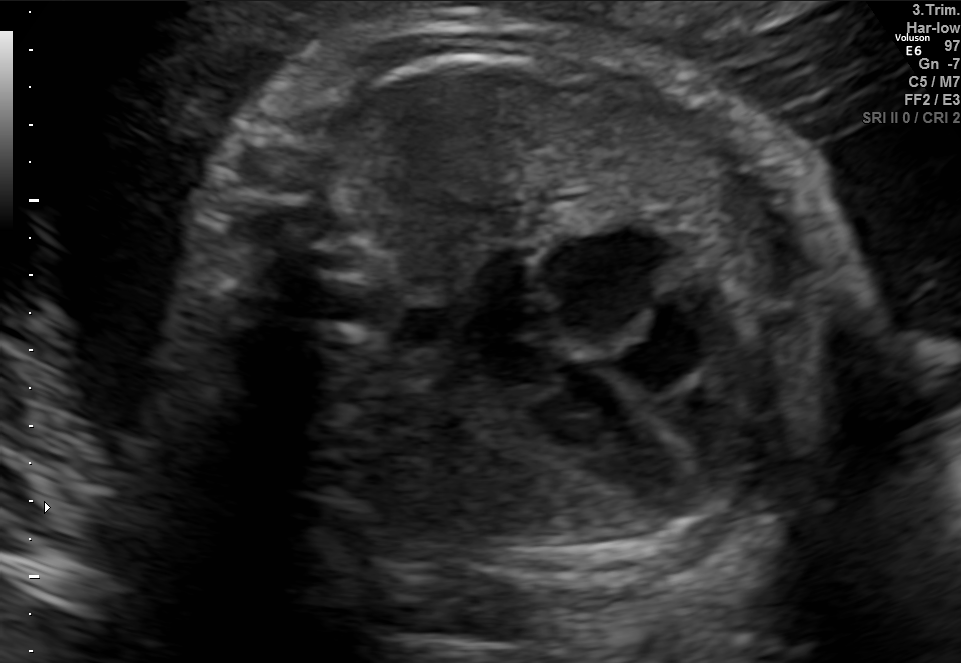
Identify the standard plane in this ultrasound image: fetal abdomen, fetal brain, fetal femur, fetal thorax, maternal cervix, or other. If it's fetal brain and one of the three standard brain planes (trans-thalamic, trans-cerebellum, trans-ventricular), name which.

Fetal thorax